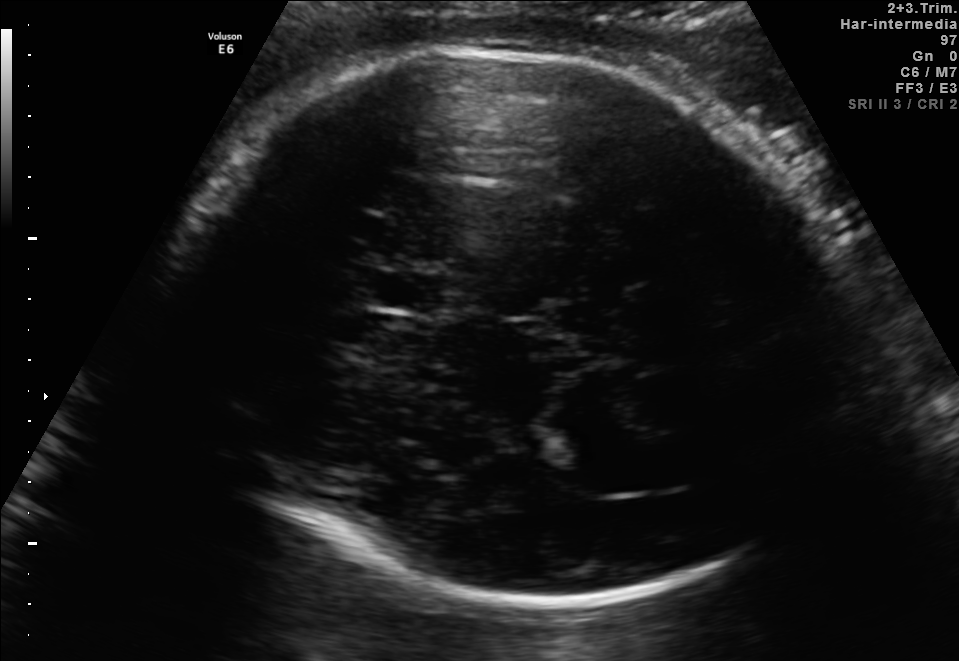
Fetal brain, trans-thalamic plane. Give [x1,y1,x2,y2] bounding boxes for each visible structure among: fetal head, CSP, LV.

Head: [186,46,841,605]
CSP: [368,266,441,315]
Lateral ventricle: [560,442,680,499]